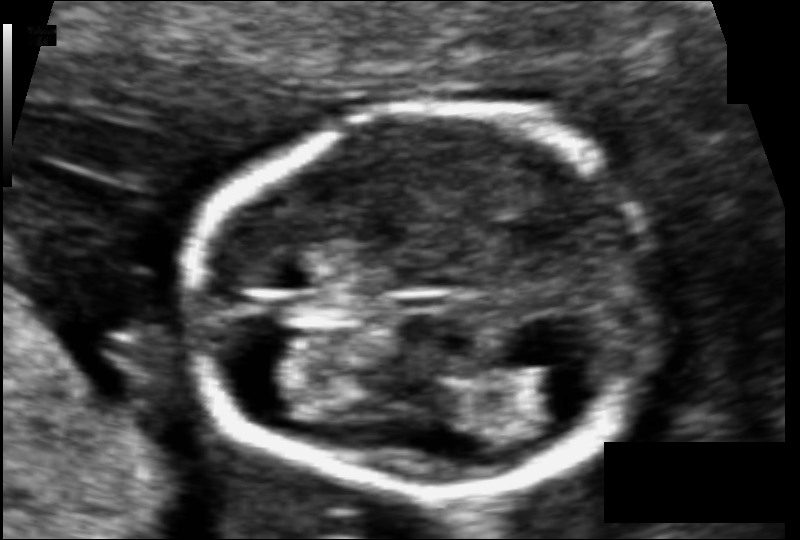
Fetal head ultrasound. Image width: 52.4 mm. Where is the fetal head?

Head bounding box: [189,109,657,493]